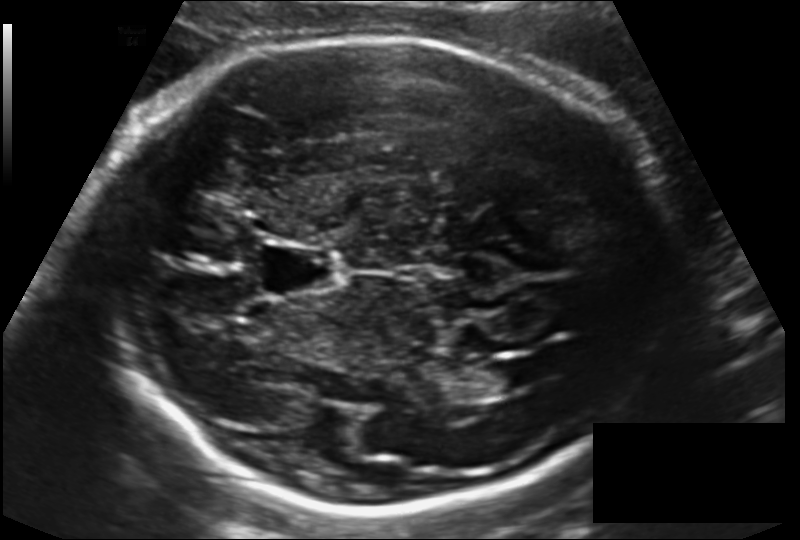
Estimate the fetal head circumference from this 2D ultrasound. Image width: 123.9 mm.

Head circumference: 258.5 mm.